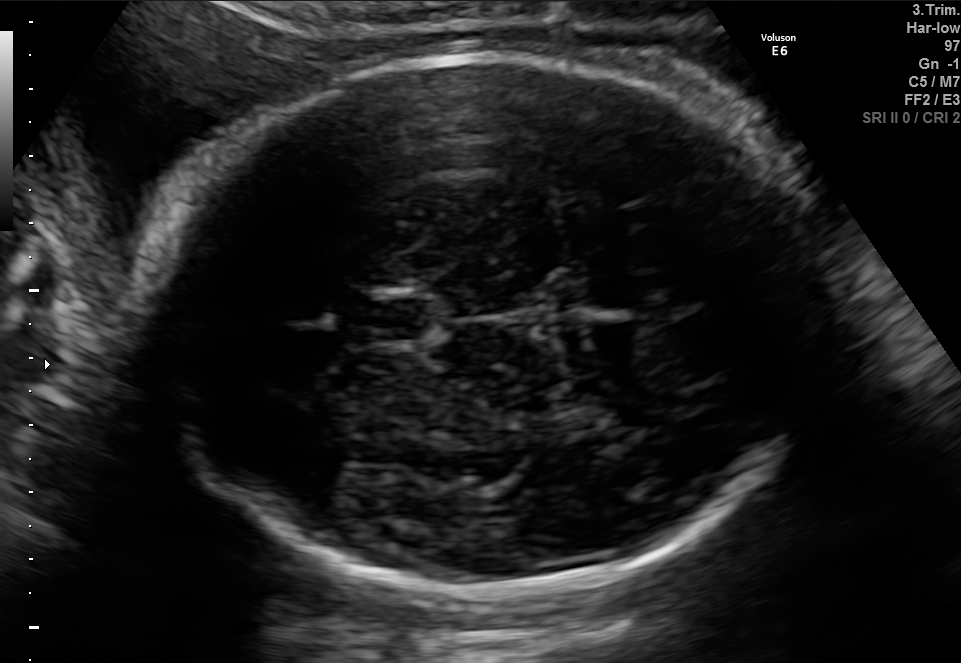
Fetal brain, trans-thalamic plane. Locate the cavum septum pellucidum.

CSP: [366,299,429,340]